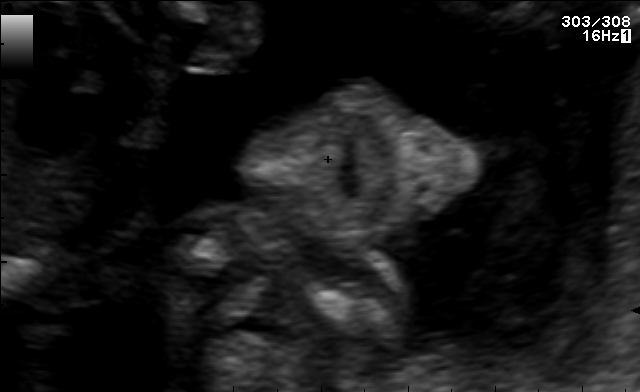
Which standard ultrasound plane is shown: fetal abdomen, fetal brain, fetal femur, fetal thorax, maternal cervix, or other? If it's fetal brain and one of the three standard brain planes (trans-thalamic, trans-cerebellum, trans-ventricular), name which.

Other